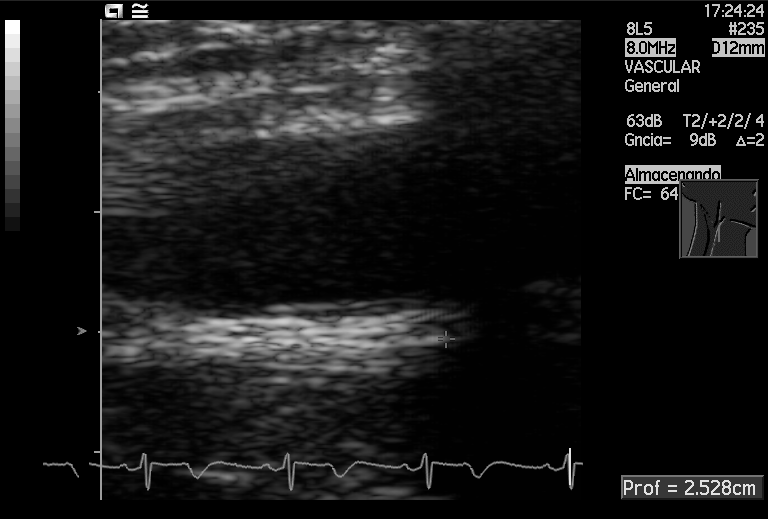
This is a 2D ultrasound frame. Does it show fetal abdomen, fetal brain, fetal femur, fetal thorax, maternal cervix, or other? If it's fetal brain and one of the three standard brain planes (trans-thalamic, trans-cerebellum, trans-ventricular), name which.

Other